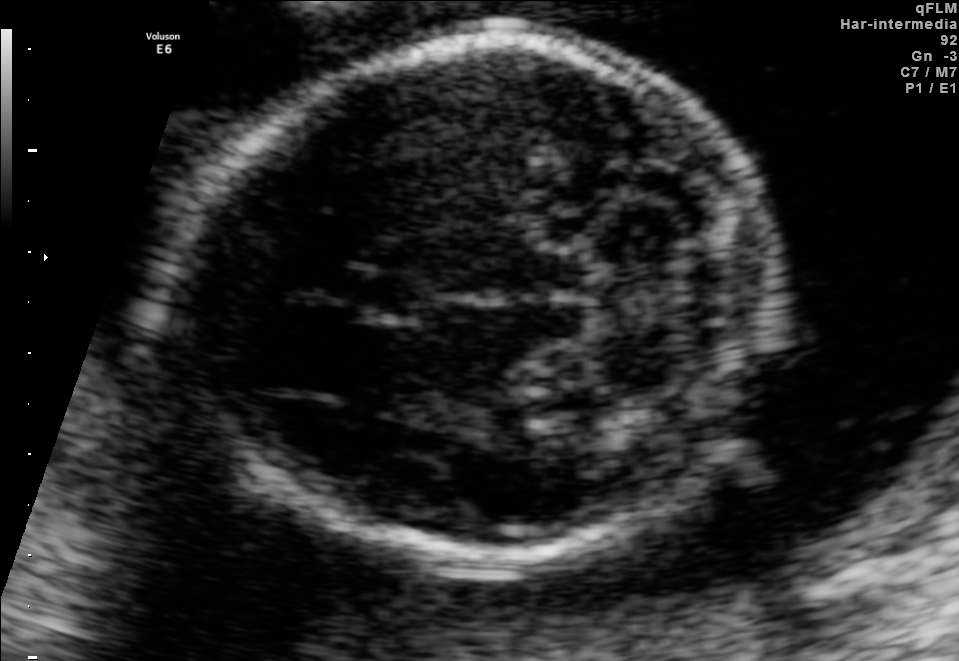
Fetal brain, trans-cerebellum plane. Where is the fetal head?

Head bounding box: [190,41,763,564]